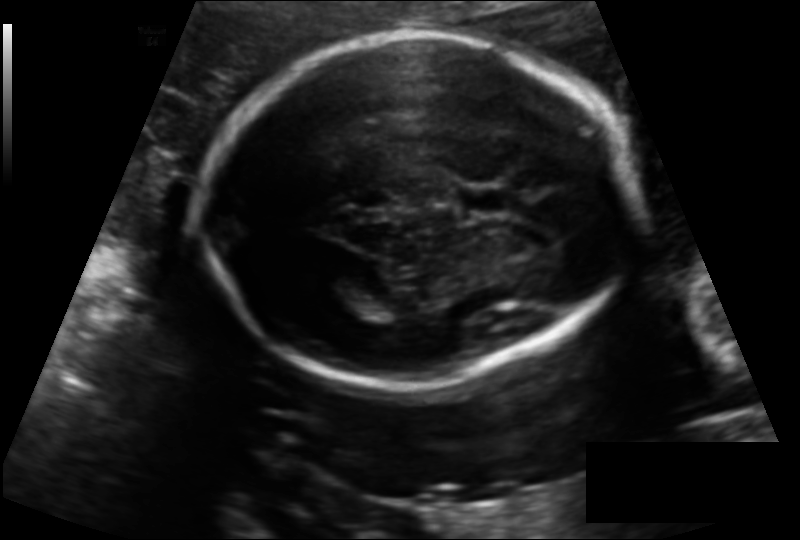
Fetal head ultrasound. Image width: 111.5 mm. Locate the cavum septum pellucidum.

CSP: [456,183,514,218]